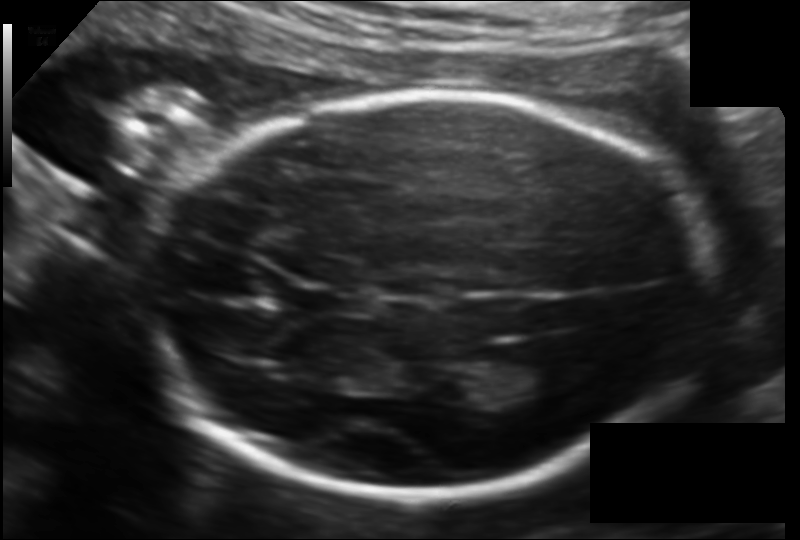
Fetal head ultrasound. Image width: 103.8 mm. Locate the fetal head.

Head: [149,96,711,493]